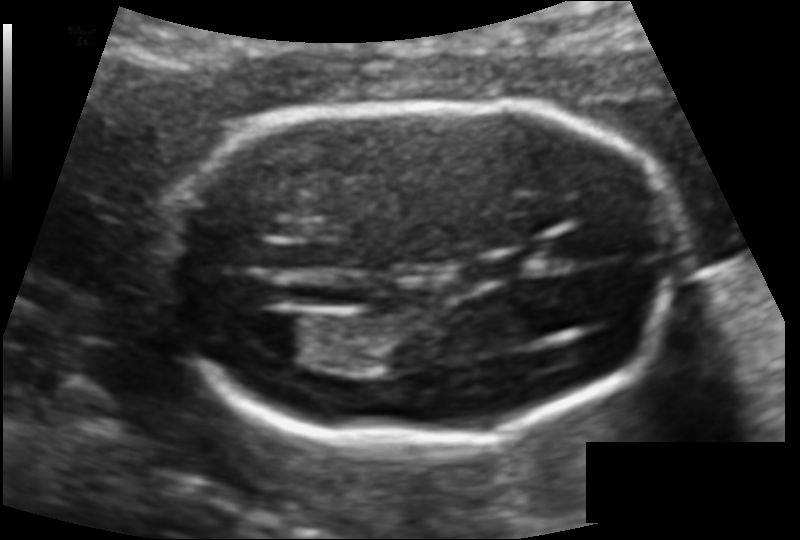
In this fetal head ultrasound, give the bounding box of the fetal head. Image width: 87.1 mm.

[154,104,681,438]